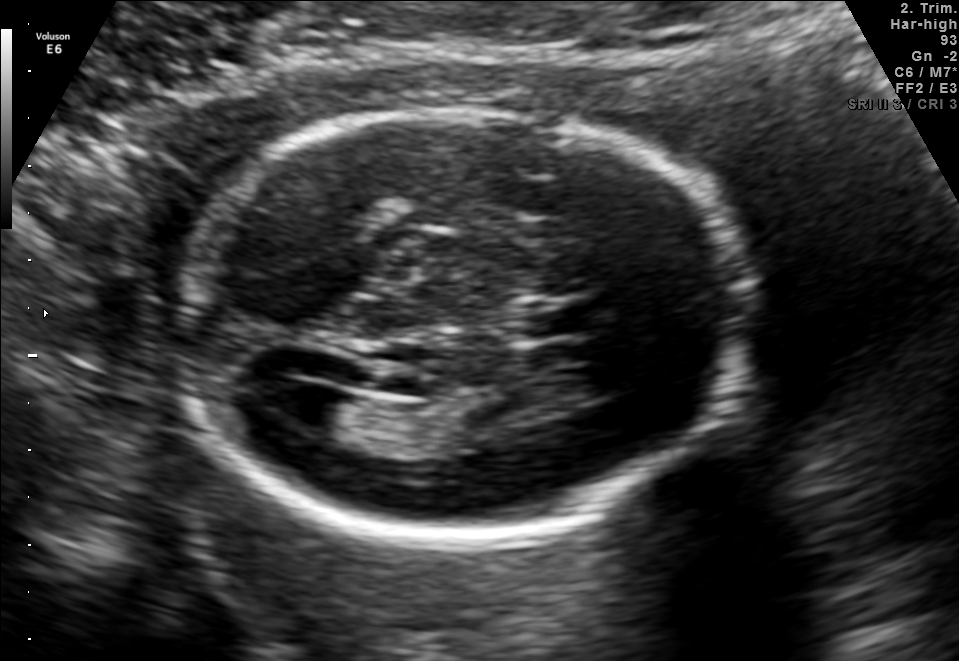
In this fetal brain, trans-ventricular plane, give the bounding box of the lateral ventricle.

[261,372,342,433]